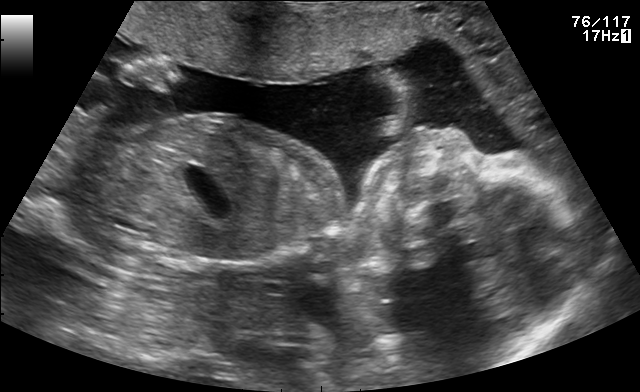
Classify this ultrasound image as one of these — fetal abdomen, fetal brain, fetal femur, fetal thorax, maternal cervix, or other. If it's fetal brain and one of the three standard brain planes (trans-thalamic, trans-cerebellum, trans-ventricular), name which.

Other